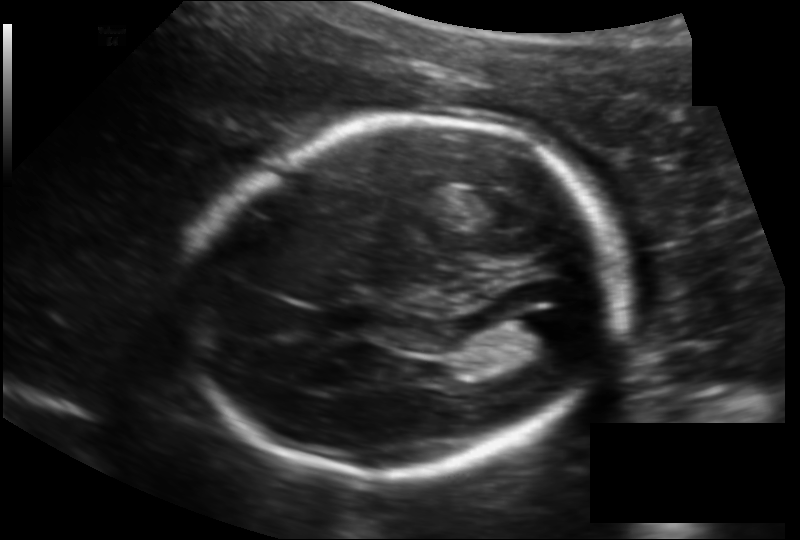
Fetal head ultrasound. Image width: 115.9 mm. Give [x1,y1,x2,y2] bounding boxes for each visible structure among: fetal head, CSP, LV.

Head: [190,118,618,476]
Lateral ventricle: [498,305,576,366]